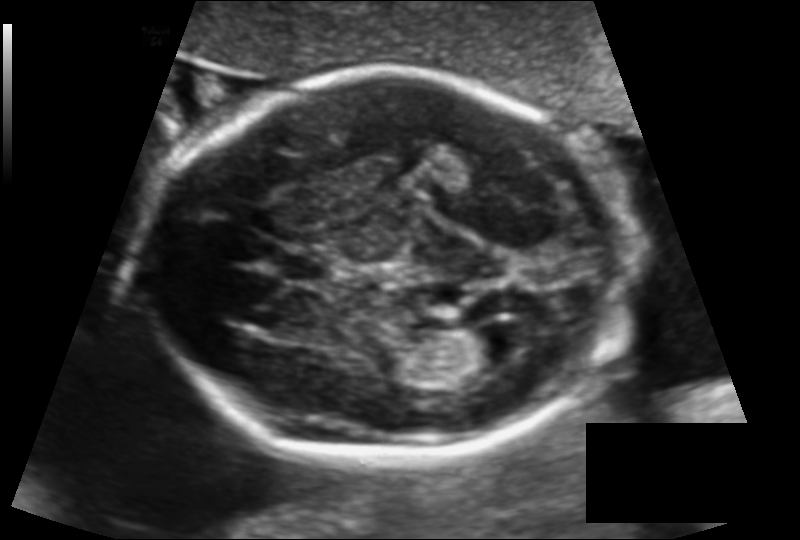
Fetal head ultrasound. Image width: 103.5 mm. Locate the lateral ventricle.

Lateral ventricle: [454,317,531,375]